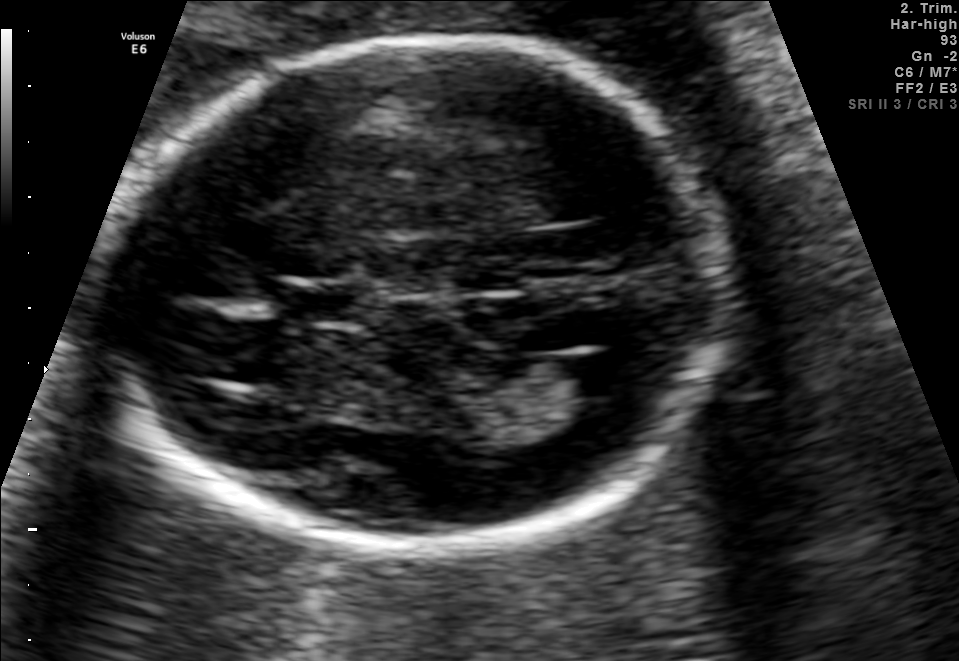
Fetal brain, trans-ventricular plane. Locate the cavum septum pellucidum.

CSP: [289,286,370,322]